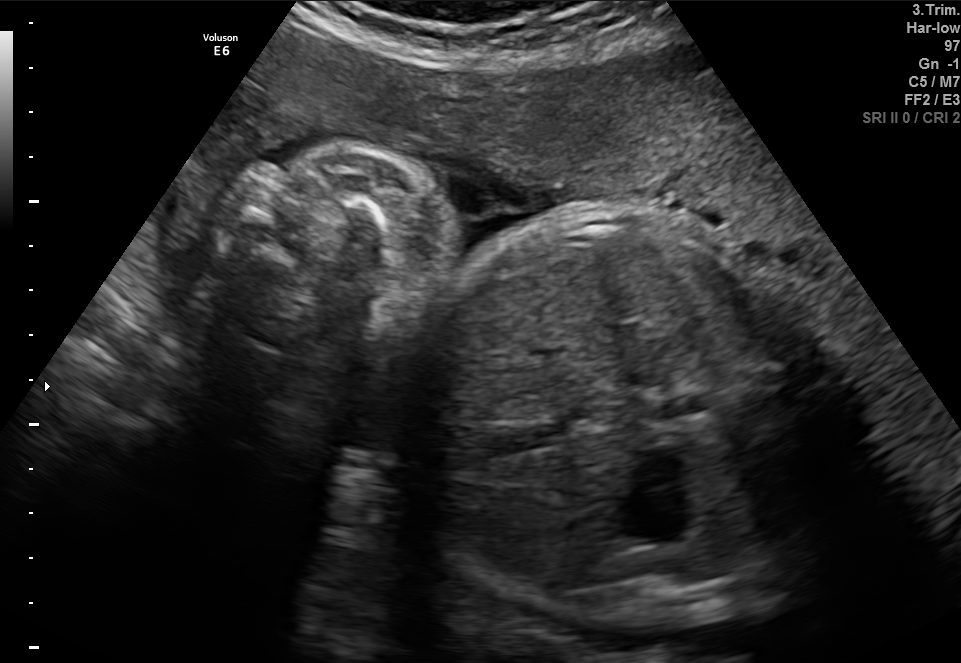
Identify the standard plane in this ultrasound image: fetal abdomen, fetal brain, fetal femur, fetal thorax, maternal cervix, or other. If it's fetal brain and one of the three standard brain planes (trans-thalamic, trans-cerebellum, trans-ventricular), name which.

Fetal abdomen